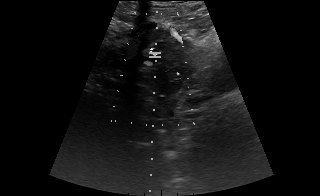
This is a 2D ultrasound frame. Does it show fetal abdomen, fetal brain, fetal femur, fetal thorax, maternal cervix, or other? If it's fetal brain and one of the three standard brain planes (trans-thalamic, trans-cerebellum, trans-ventricular), name which.

Other